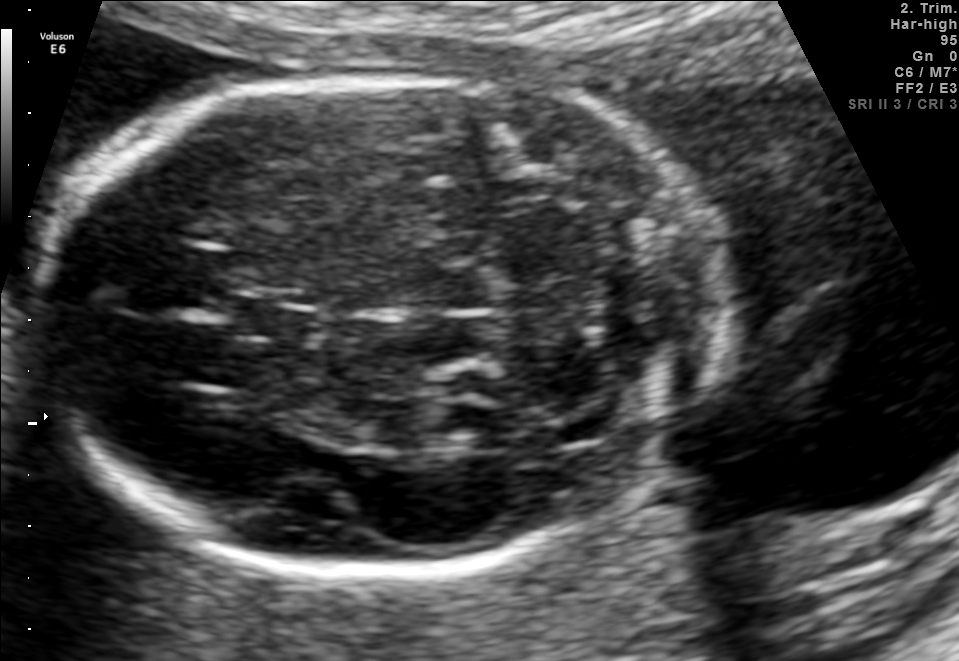
Identify the standard plane in this ultrasound image: fetal abdomen, fetal brain, fetal femur, fetal thorax, maternal cervix, or other. If it's fetal brain and one of the three standard brain planes (trans-thalamic, trans-cerebellum, trans-ventricular), name which.

Fetal brain (trans-cerebellum plane)